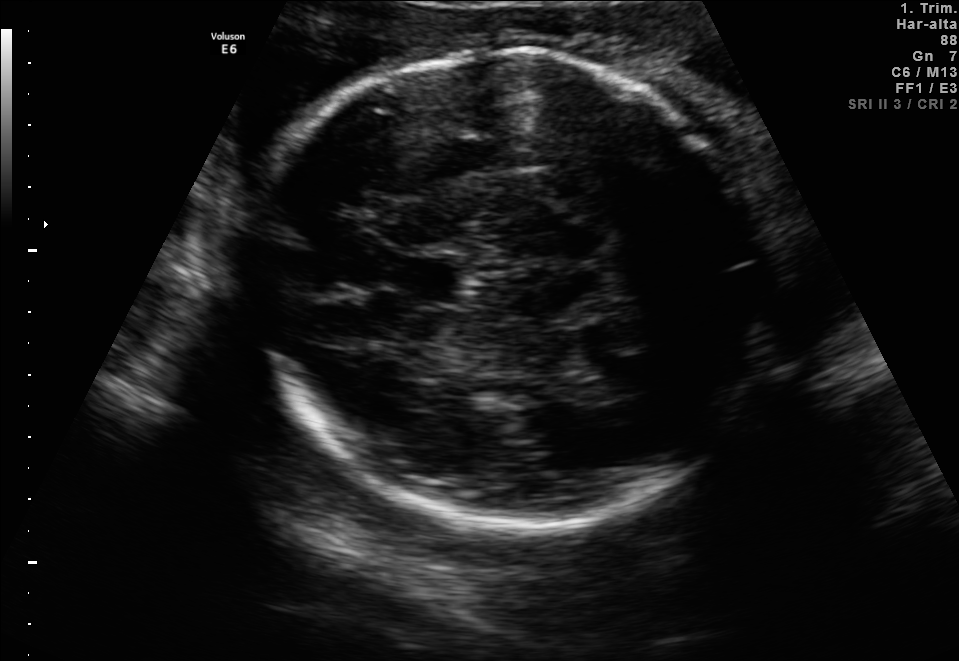
Fetal brain, trans-thalamic plane. Where is the cavum septum pellucidum?

CSP bounding box: [399,256,460,303]